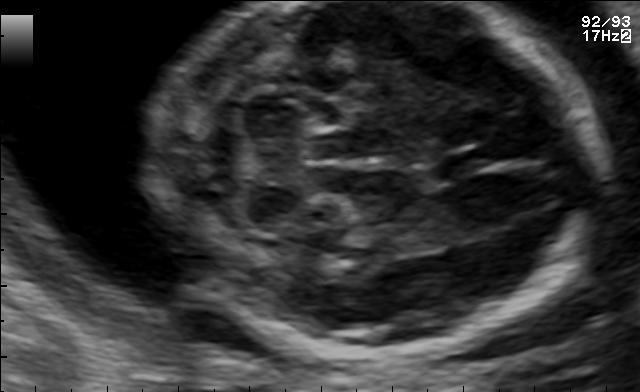
In this fetal brain, trans-cerebellum plane, give bounding boxes for the head outline, cavum septum pellucidum (CSP), and lateral ventricle (LV), where visible.

Head: [153,2,601,355]